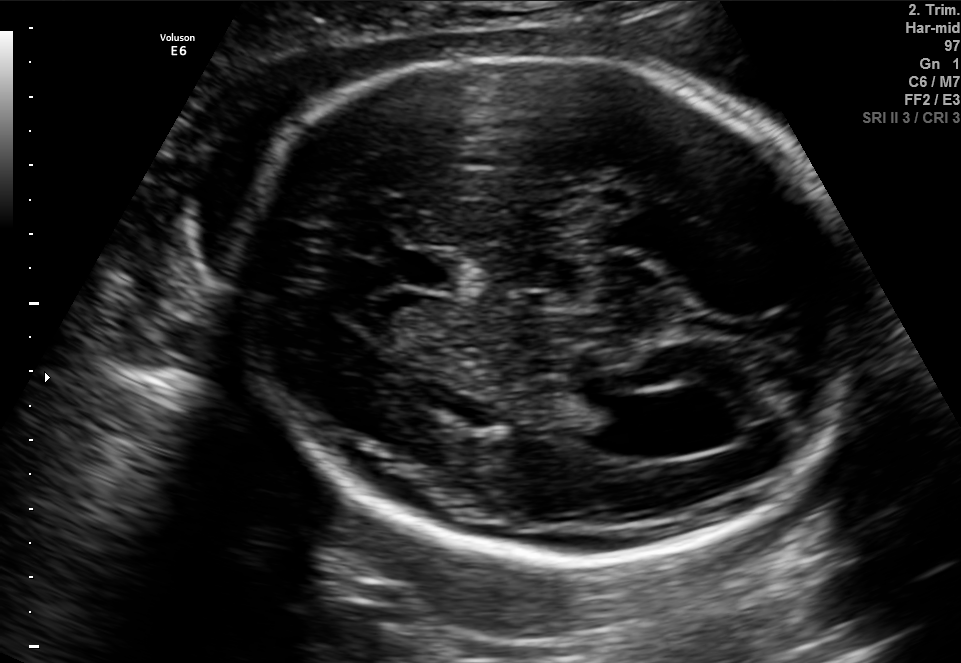
Fetal brain, trans-ventricular plane. Where is the cavum septum pellucidum?

CSP bounding box: [375,244,472,296]